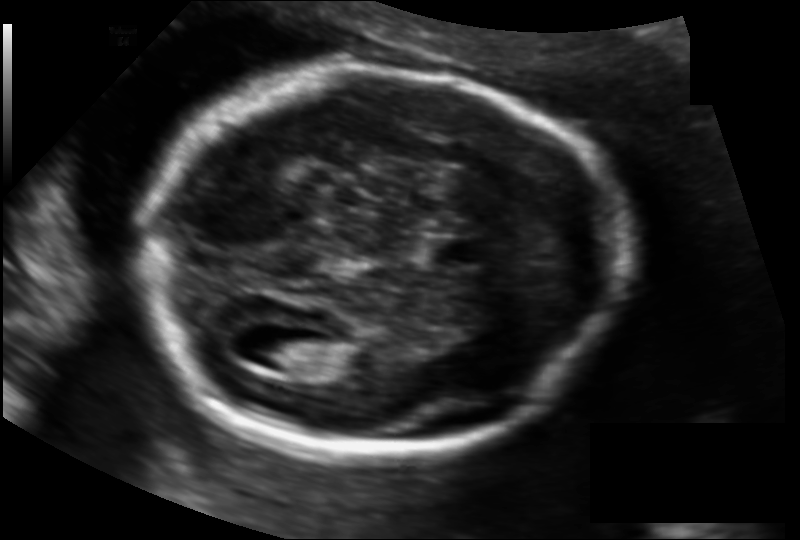
Fetal head ultrasound. Image width: 102.3 mm. Give [x1,y1,x2,y2] bounding boxes for each visible structure among: fetal head, CSP, LV.

Head: [142,69,621,452]
CSP: [429,236,482,268]
Lateral ventricle: [251,328,317,376]